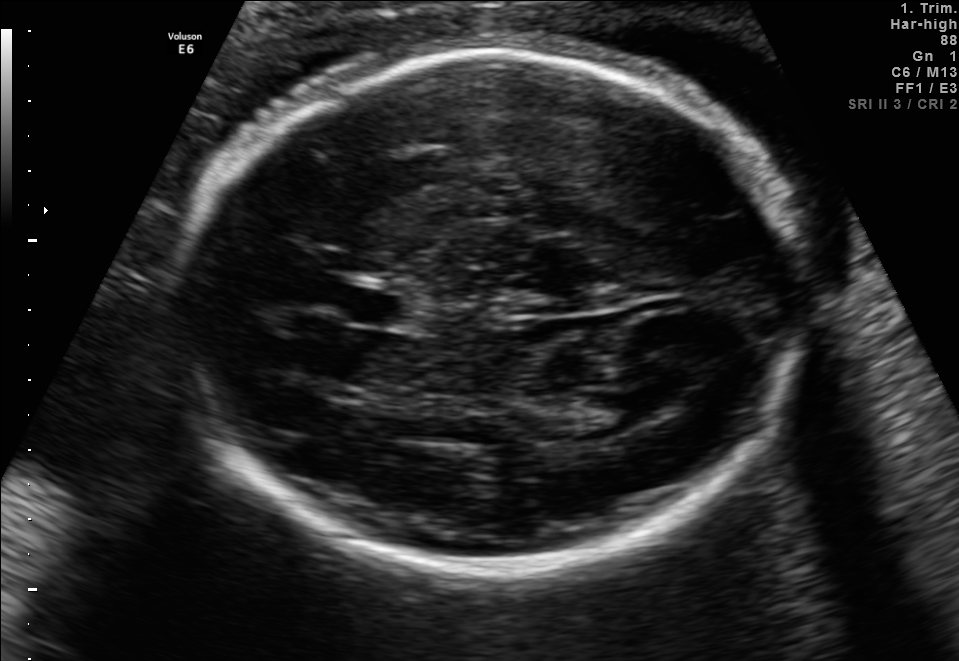
Fetal brain, trans-thalamic plane. Locate the fetal head and, if visible, the cavum septum pellucidum (CSP) and lateral ventricle (LV). Give bounding boxes as [x1,y1,x2,y2].

Head: [180,54,819,573]
CSP: [343,286,411,328]
Lateral ventricle: [570,387,655,438]